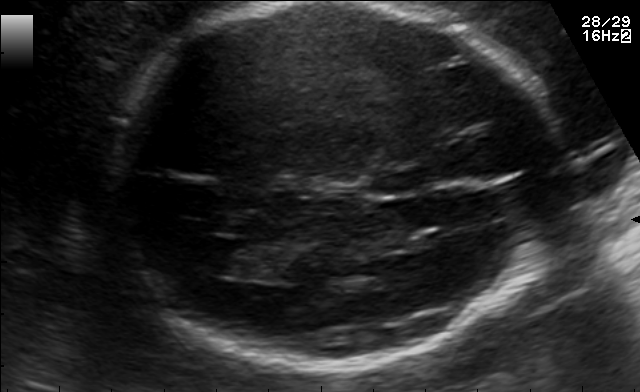
Fetal brain, trans-ventricular plane. Locate the lateral ventricle.

Lateral ventricle: [181,235,253,277]